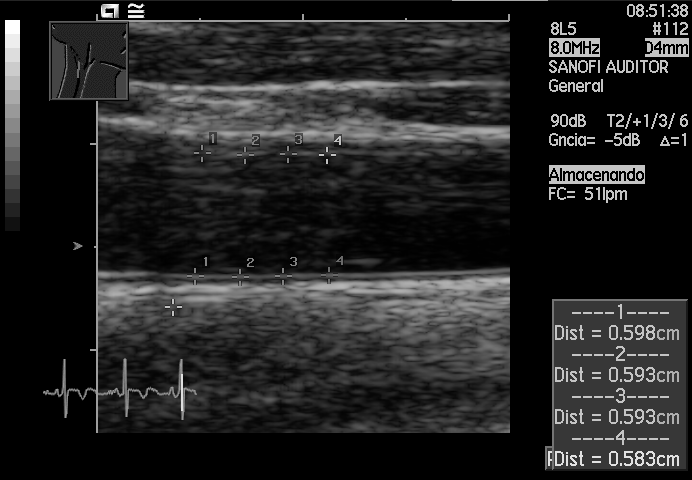
Identify the standard plane in this ultrasound image: fetal abdomen, fetal brain, fetal femur, fetal thorax, maternal cervix, or other. If it's fetal brain and one of the three standard brain planes (trans-thalamic, trans-cerebellum, trans-ventricular), name which.

Other